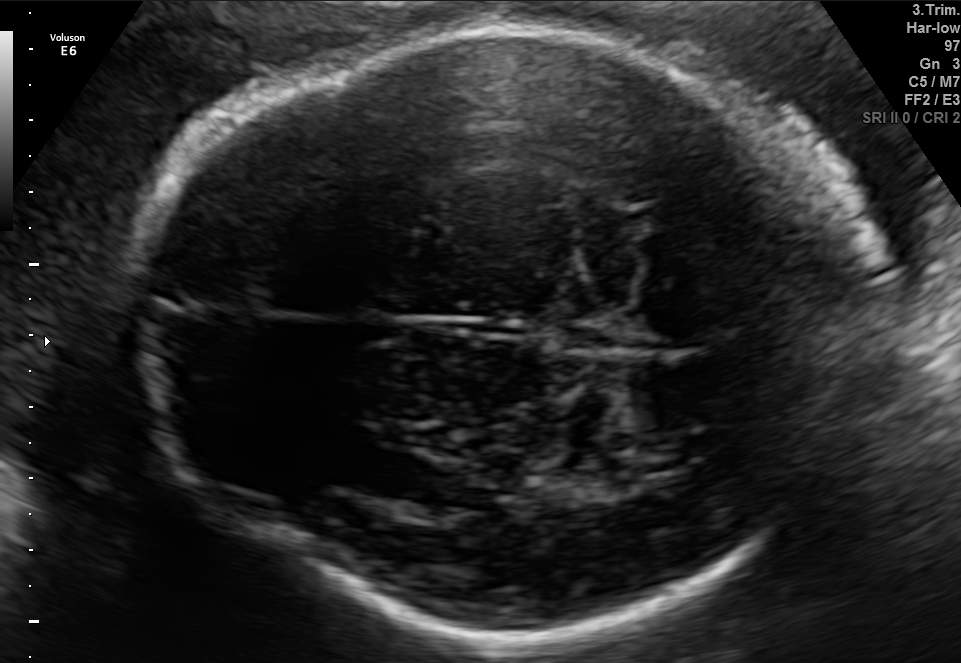
In this fetal brain, trans-ventricular plane, give bounding boxes for the head outline, cavum septum pellucidum (CSP), and lateral ventricle (LV), where visible.

Head: [136,32,883,641]